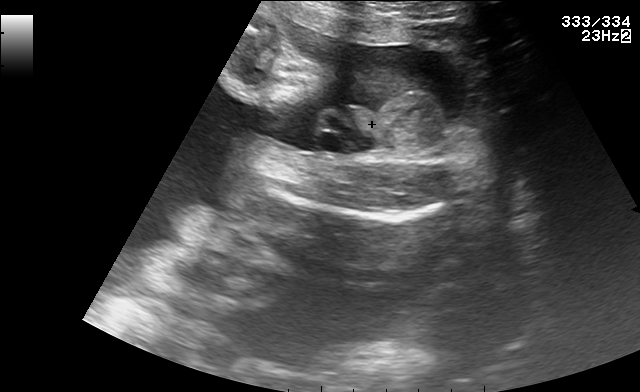
This is a 2D ultrasound frame. Does it show fetal abdomen, fetal brain, fetal femur, fetal thorax, maternal cervix, or other? If it's fetal brain and one of the three standard brain planes (trans-thalamic, trans-cerebellum, trans-ventricular), name which.

Fetal femur